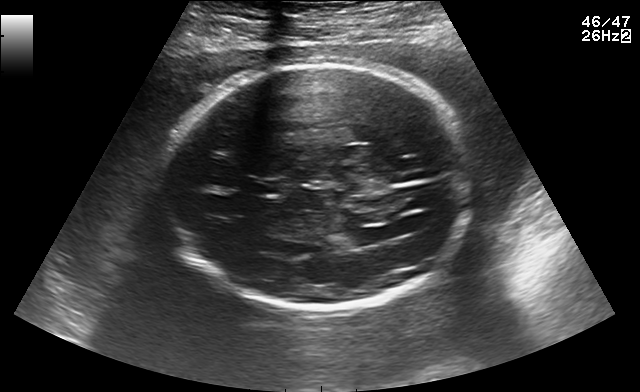
Fetal brain, trans-ventricular plane. Where is the cavum septum pellucidum?

CSP bounding box: [244,177,291,198]